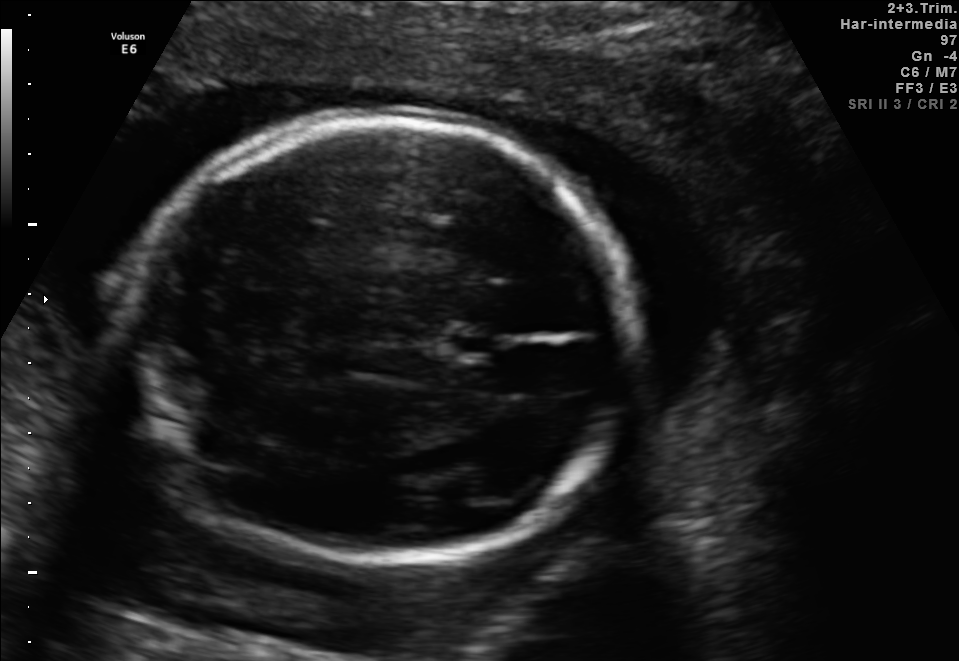
Fetal brain, trans-thalamic plane. Locate the cavum septum pellucidum.

CSP: [452,335,497,354]